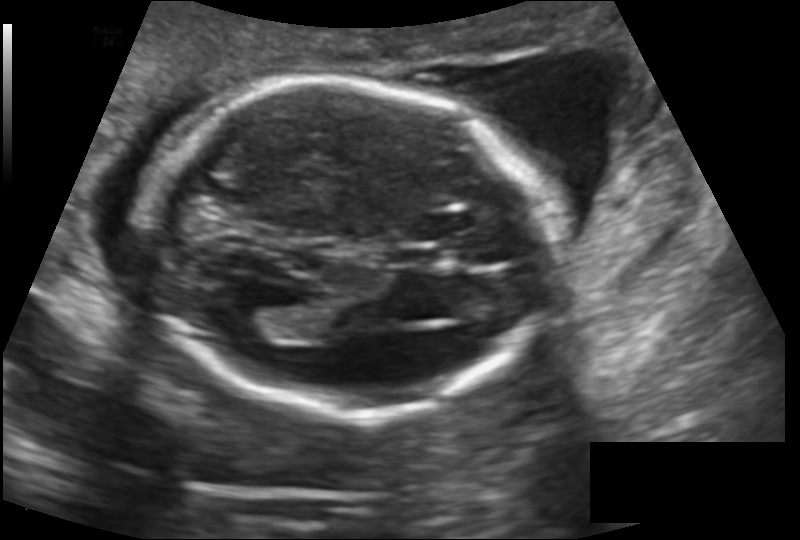
Fetal head ultrasound. Image width: 116.4 mm. Where is the lateral ventricle?

Lateral ventricle bounding box: [227,307,280,341]